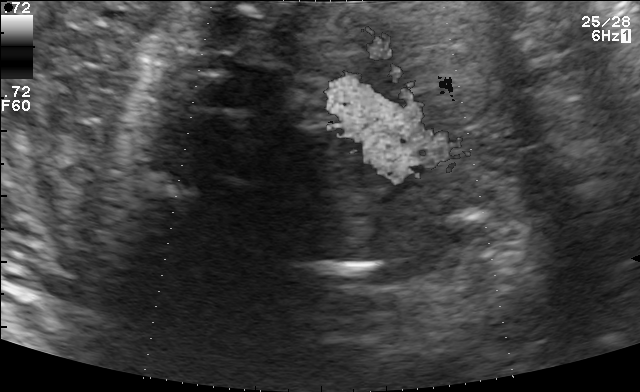
This is a 2D ultrasound frame. Does it show fetal abdomen, fetal brain, fetal femur, fetal thorax, maternal cervix, or other? If it's fetal brain and one of the three standard brain planes (trans-thalamic, trans-cerebellum, trans-ventricular), name which.

Other